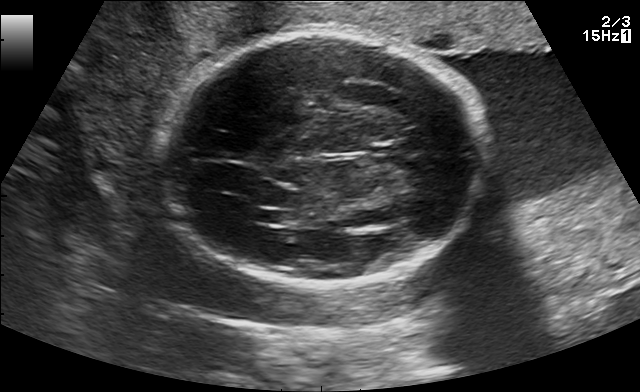
Fetal brain, trans-thalamic plane. Give [x1,y1,x2,y2] bounding boxes for each visible structure among: fetal head, CSP, LV.

Head: [160,34,484,285]
Lateral ventricle: [256,209,295,225]